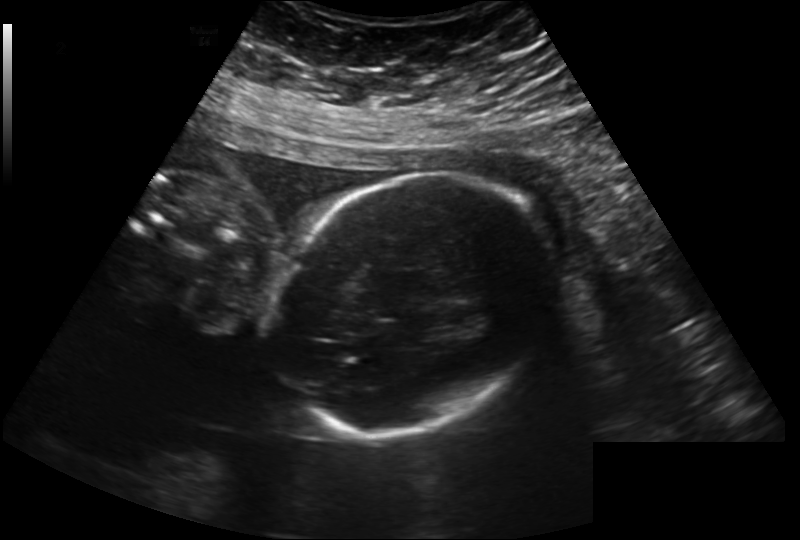
In this fetal head ultrasound, give the bounding box of the fetal head. Image width: 177.4 mm.

[271,171,546,436]